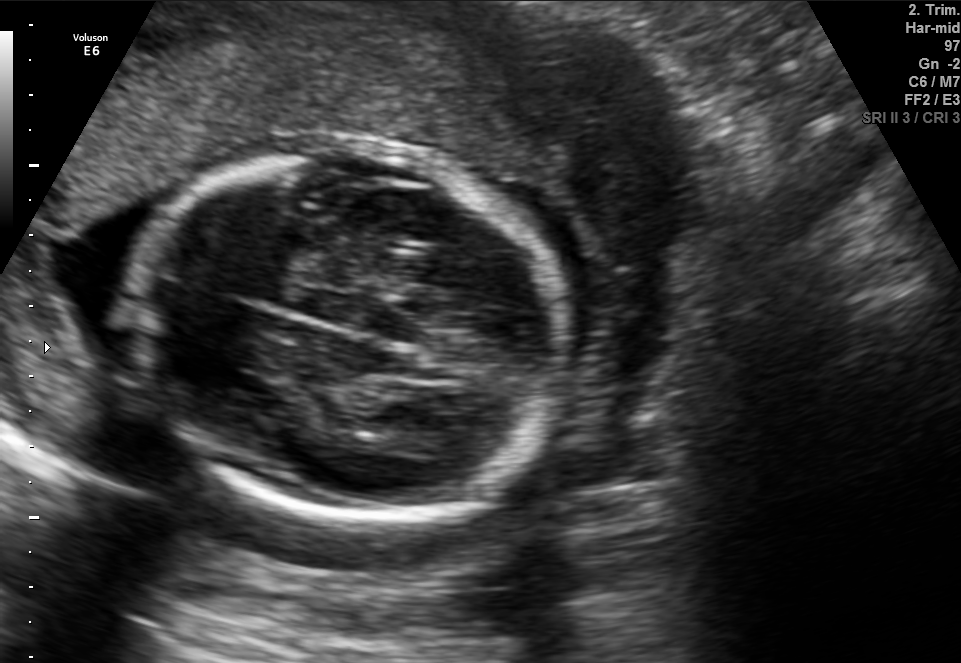
Fetal brain, trans-thalamic plane. Where is the fetal head?

Head bounding box: [122,147,572,520]